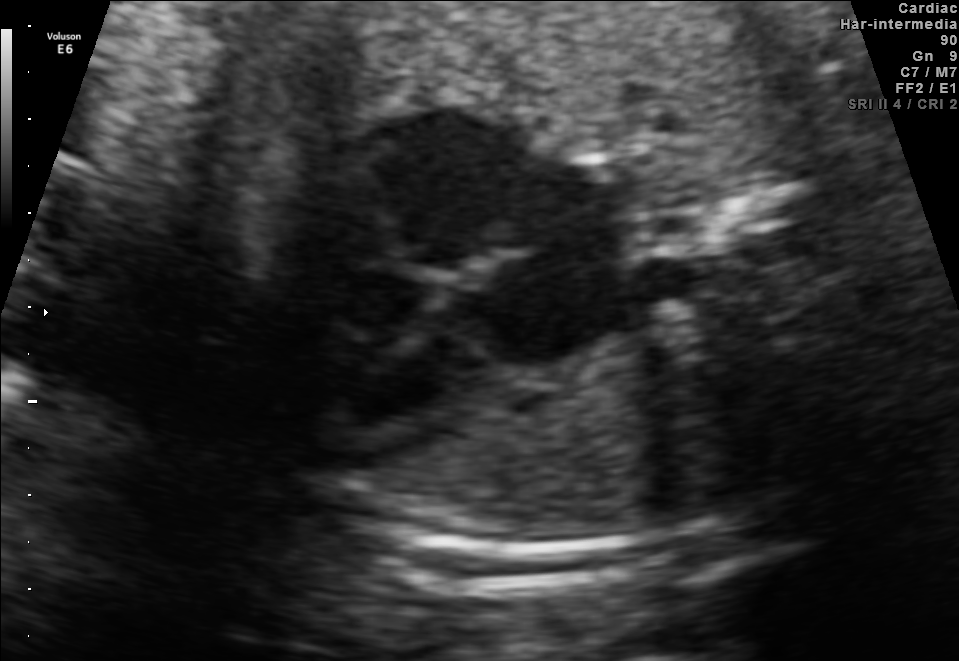
This is a 2D ultrasound frame. Does it show fetal abdomen, fetal brain, fetal femur, fetal thorax, maternal cervix, or other? If it's fetal brain and one of the three standard brain planes (trans-thalamic, trans-cerebellum, trans-ventricular), name which.

Fetal thorax